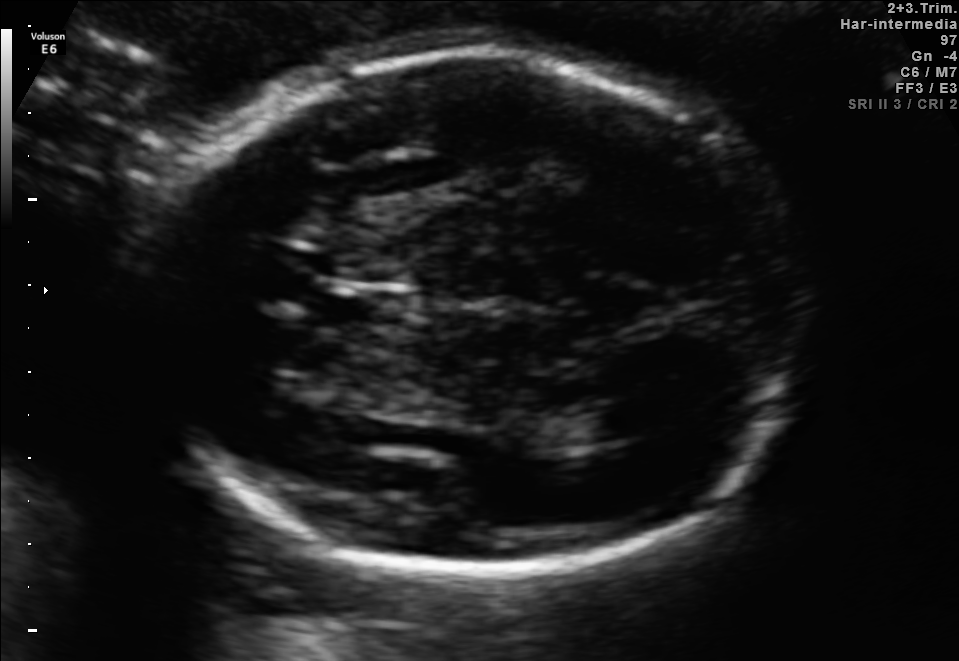
Fetal brain, trans-thalamic plane. Where is the lateral ventricle?

Lateral ventricle bounding box: [547,413,625,451]